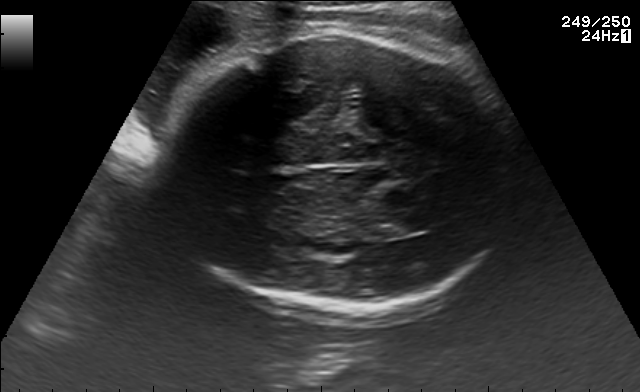
In this fetal brain, trans-thalamic plane, give the bounding box of the lateral ventricle.

[370,211,426,241]